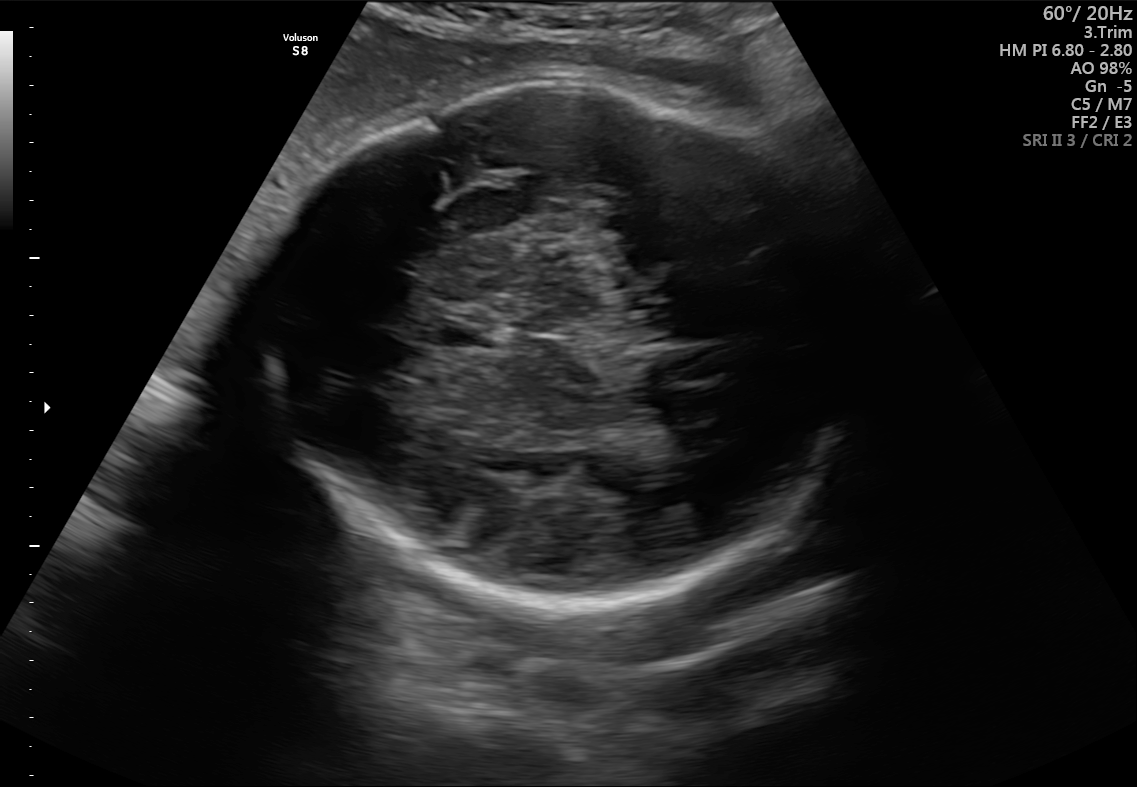
In this fetal brain, trans-thalamic plane, give the bounding box of the cavum septum pellucidum.

[434,313,496,349]